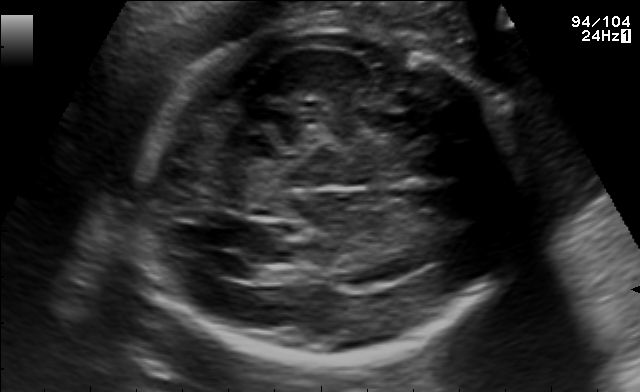
Fetal brain, trans-ventricular plane. Give [x1,y1,x2,y2] bounding boxes for each visible structure among: fetal head, CSP, LV.

Head: [124,21,544,364]